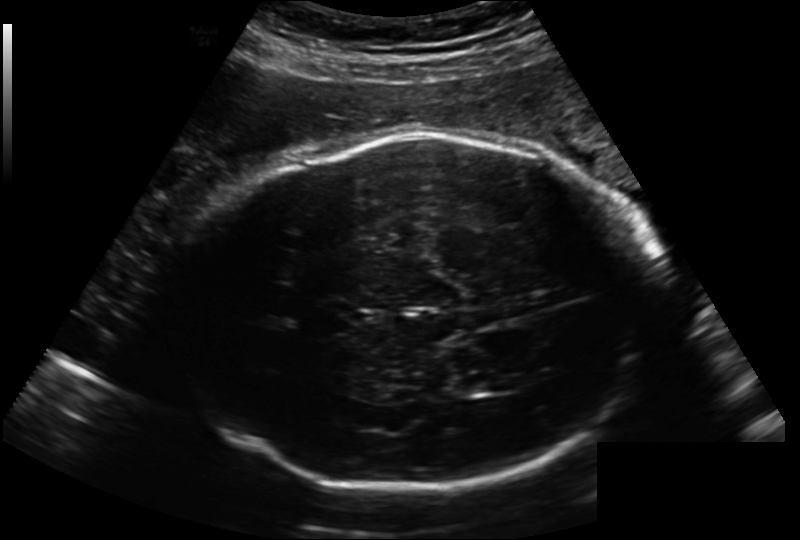
Fetal head ultrasound. Image width: 177.3 mm. Give [x1,y1,x2,y2] bounding boxes for each visible structure among: fetal head, CSP, LV.

Head: [170,132,643,493]
Lateral ventricle: [453,371,499,396]